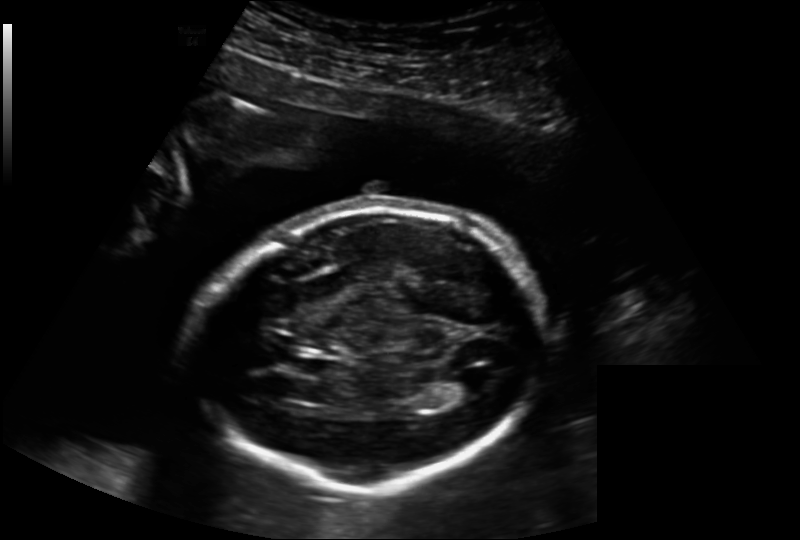
In this fetal head ultrasound, give the bounding box of the fetal head. Image width: 161.7 mm.

[194,208,543,486]